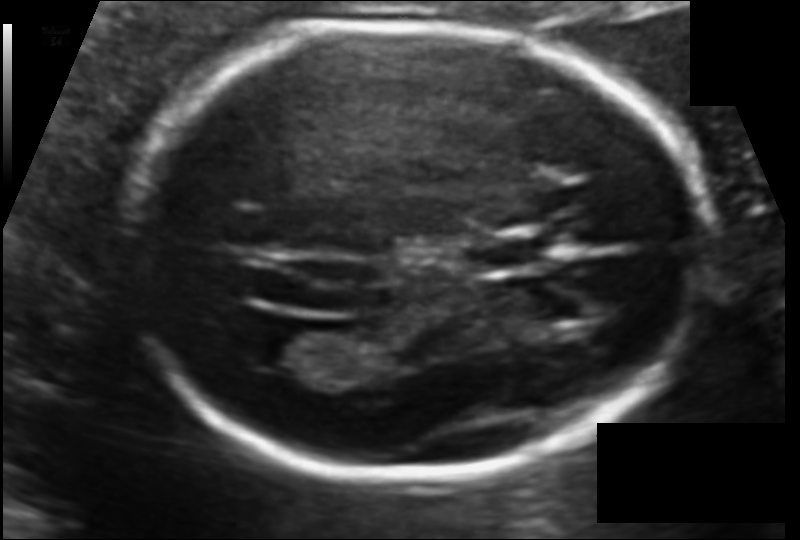
In this fetal head ultrasound, give the bounding box of the cavum septum pellucidum. Image width: 85.6 mm.

[468,224,552,279]